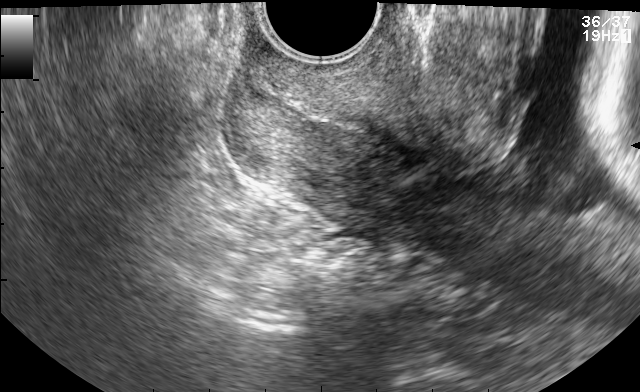
Identify the standard plane in this ultrasound image: fetal abdomen, fetal brain, fetal femur, fetal thorax, maternal cervix, or other. If it's fetal brain and one of the three standard brain planes (trans-thalamic, trans-cerebellum, trans-ventricular), name which.

Maternal cervix